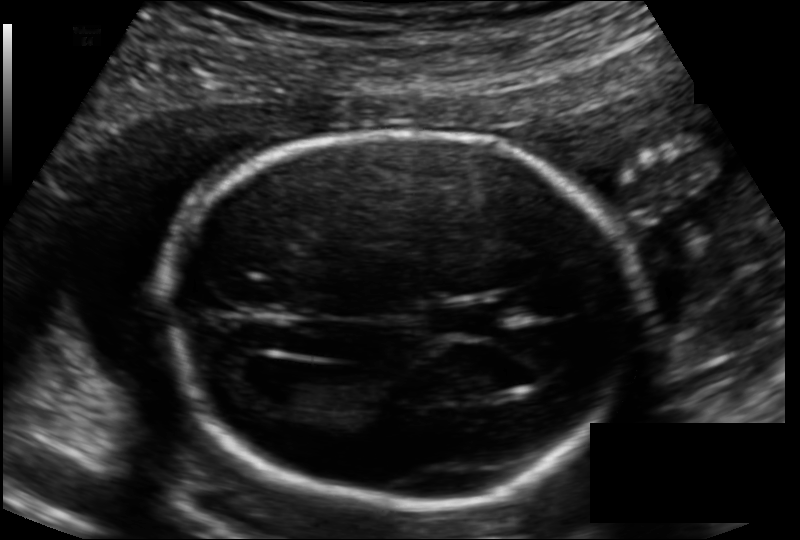
Fetal head ultrasound. Image width: 100.8 mm. Give [x1,y1,x2,y2] bounding boxes for each visible structure among: fetal head, CSP, LV.

Head: [168,133,634,505]
CSP: [430,303,497,336]
Lateral ventricle: [239,353,324,411]